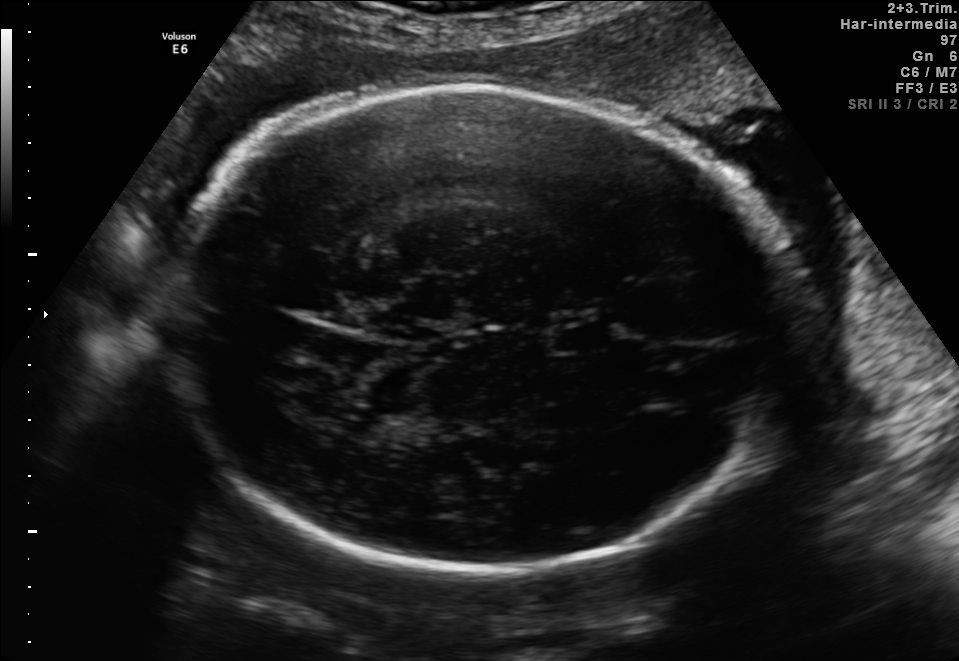
In this fetal brain, trans-thalamic plane, give the bounding box of the cavum septum pellucidum.

[553,324,615,352]